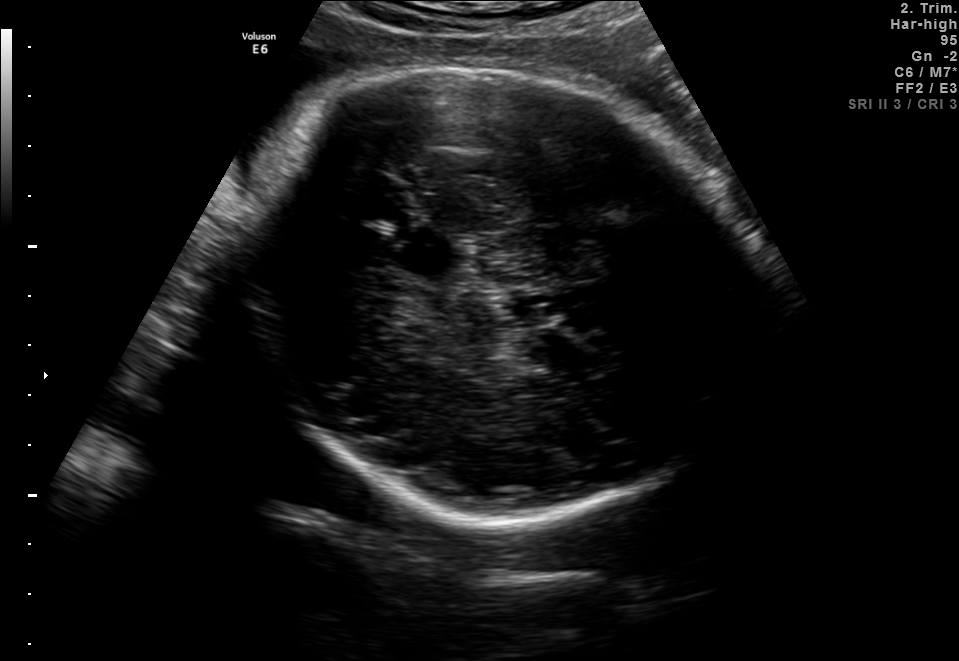
This is a 2D ultrasound frame. Does it show fetal abdomen, fetal brain, fetal femur, fetal thorax, maternal cervix, or other? If it's fetal brain and one of the three standard brain planes (trans-thalamic, trans-cerebellum, trans-ventricular), name which.

Fetal brain (trans-thalamic plane)